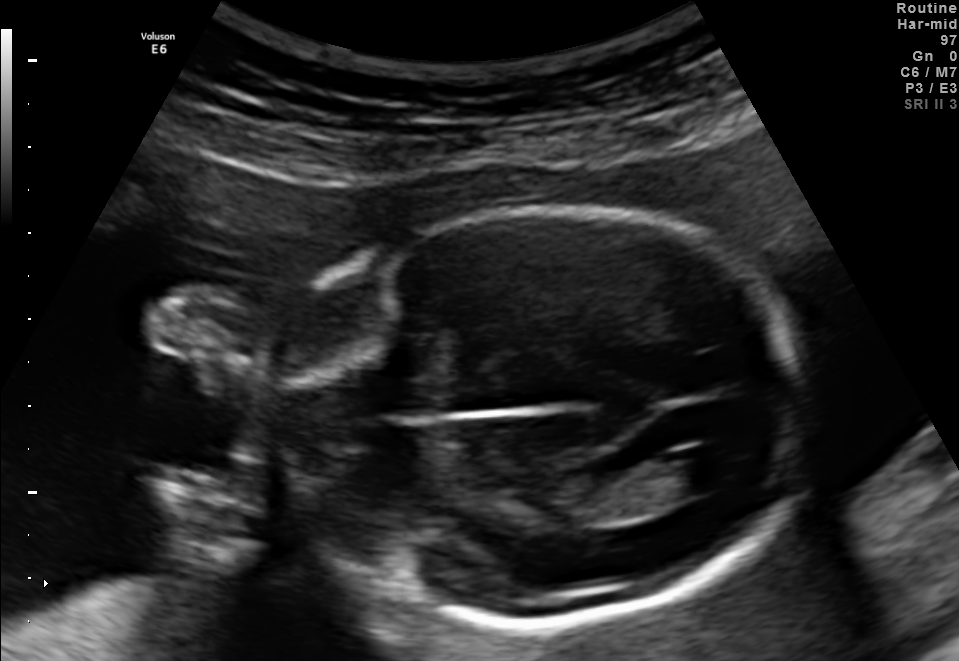
In this fetal brain, trans-ventricular plane, give the bounding box of the fetal head.

[270,201,821,630]